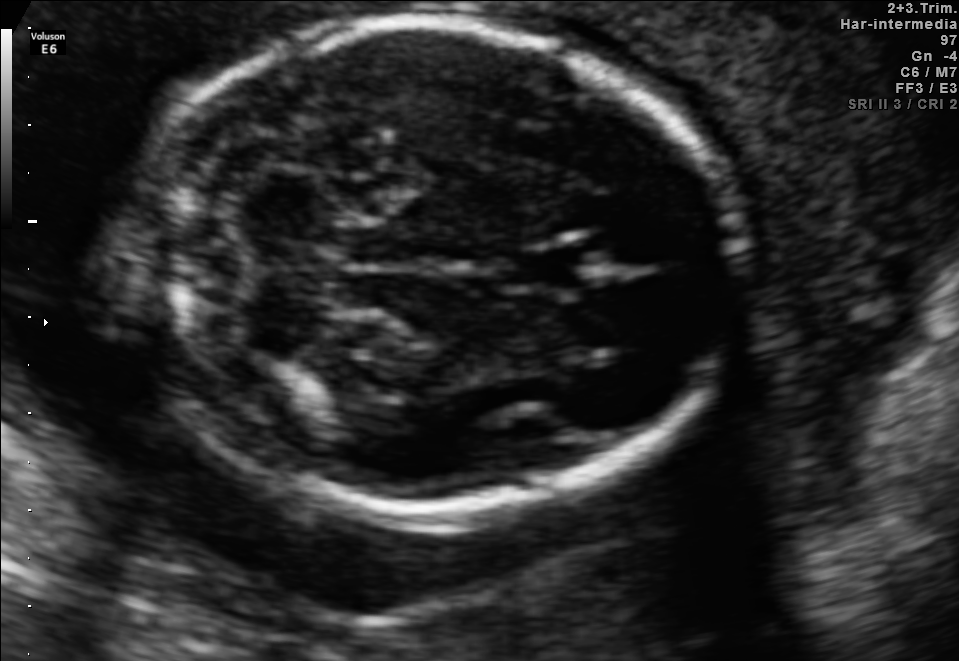
In this fetal brain, trans-cerebellum plane, give the bounding box of the fetal head.

[130,23,739,518]